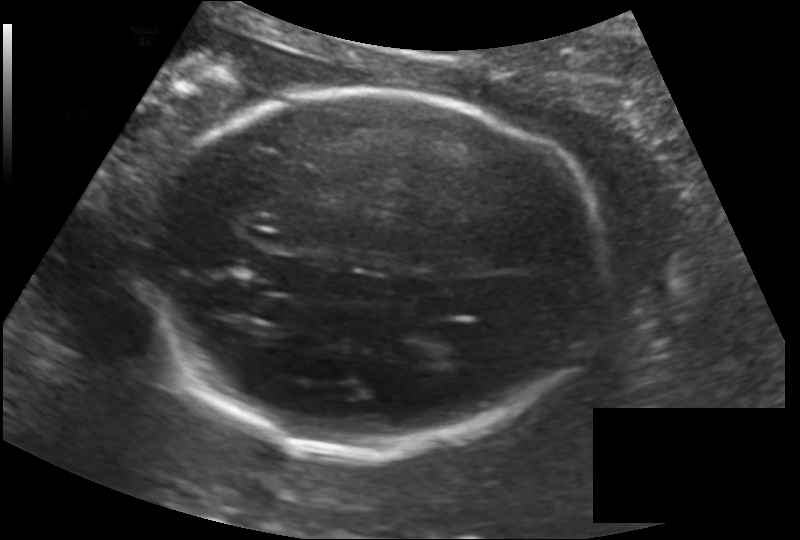
In this fetal head ultrasound, give bounding boxes for the head outline, cavum septum pellucidum (CSP), and lateral ventricle (LV), where visible. Image width: 136.3 mm.

Head: [148,93,599,455]